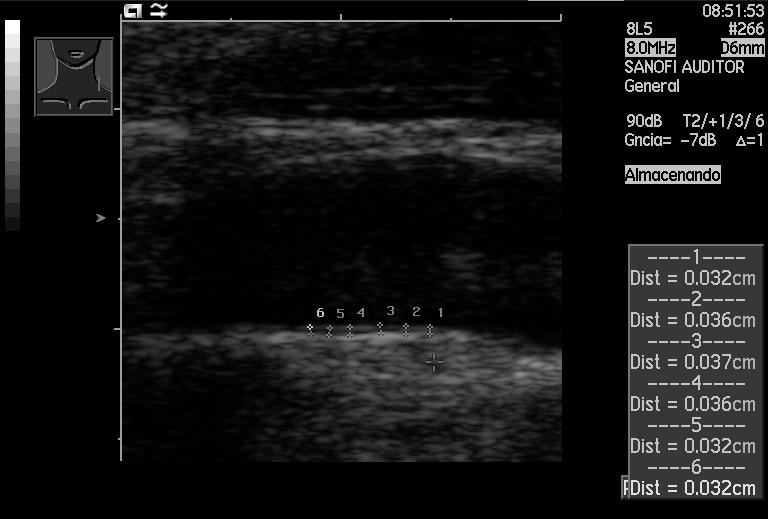
Identify the standard plane in this ultrasound image: fetal abdomen, fetal brain, fetal femur, fetal thorax, maternal cervix, or other. If it's fetal brain and one of the three standard brain planes (trans-thalamic, trans-cerebellum, trans-ventricular), name which.

Other